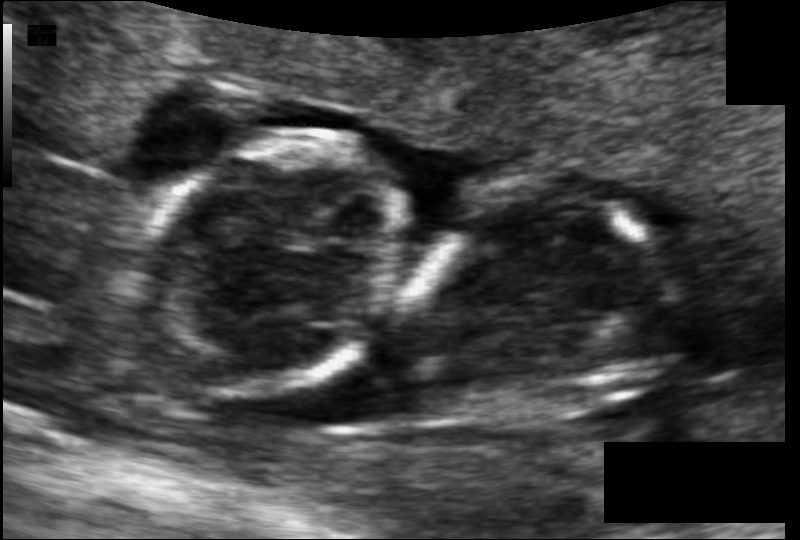
Fetal head ultrasound. Image width: 68.1 mm. Locate the fetal head and, if visible, the cavum septum pellucidum (CSP) and lateral ventricle (LV). Give bounding boxes as [x1,y1,x2,y2].

Head: [138,140,401,392]